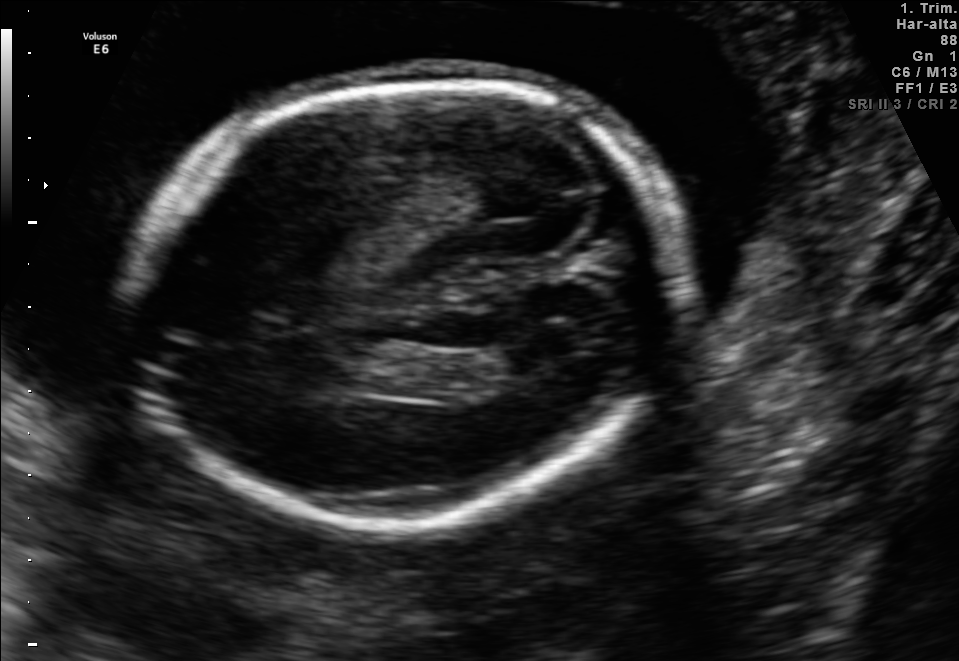
In this fetal brain, trans-ventricular plane, give the bounding box of the fetal head.

[121,73,702,532]